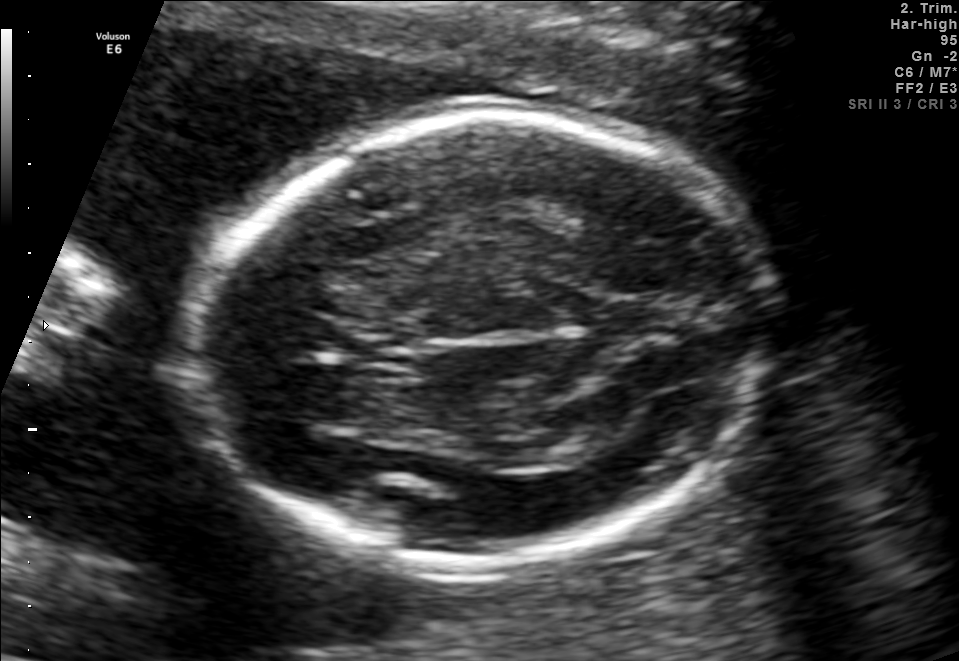
In this fetal brain, trans-thalamic plane, give the bounding box of the fetal head.

[187,114,770,567]